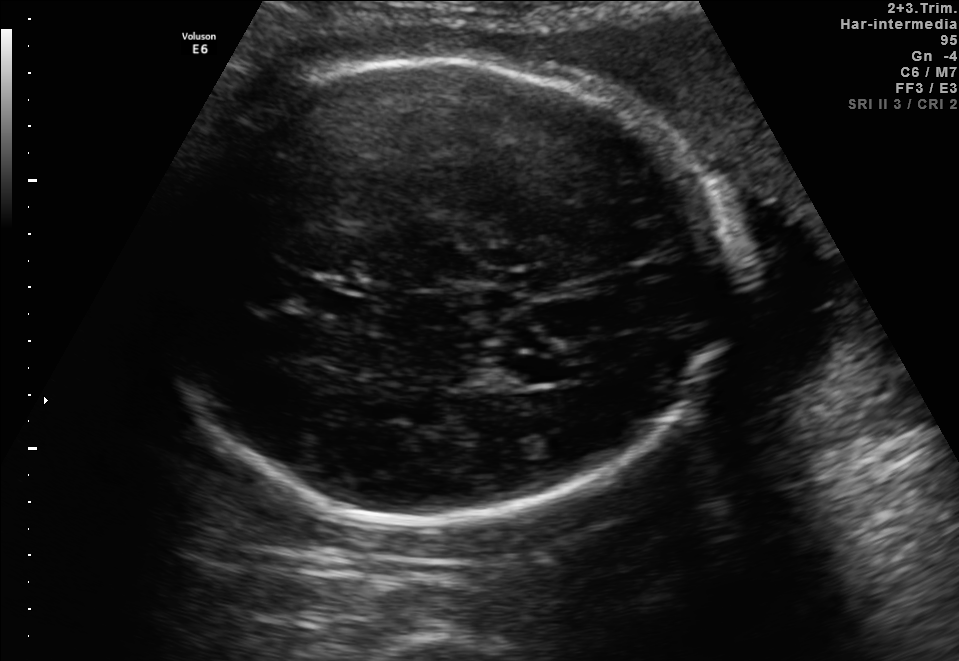
In this fetal brain, trans-thalamic plane, give bounding boxes for the head outline, cavum septum pellucidum (CSP), and lateral ventricle (LV), where visible.

Head: [139,61,742,524]
CSP: [306,278,368,317]
Lateral ventricle: [465,349,580,393]